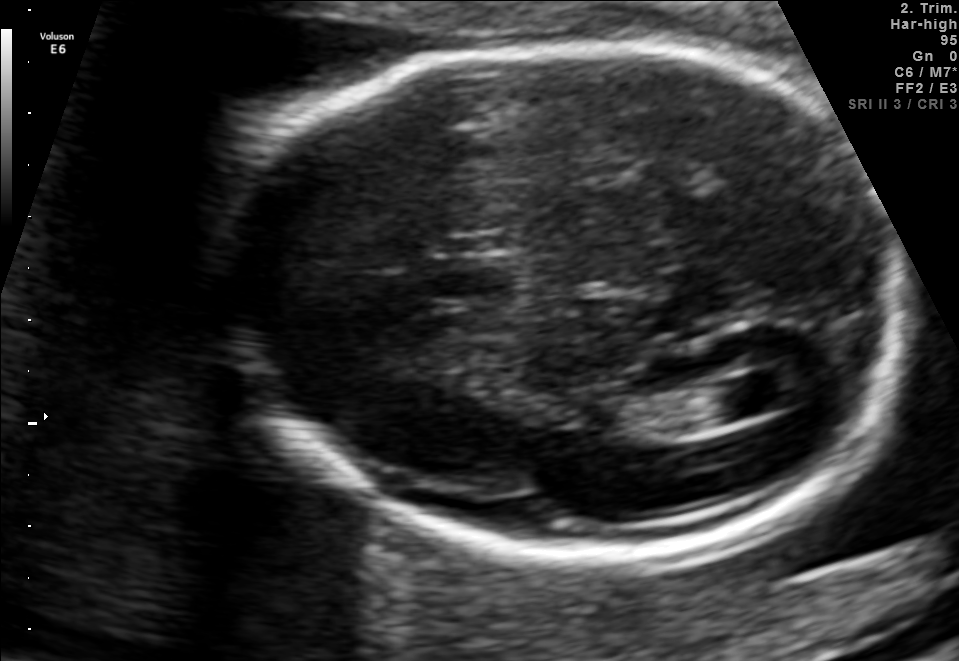
Fetal brain, trans-ventricular plane. Locate the fetal head.

Head: [210,40,907,561]